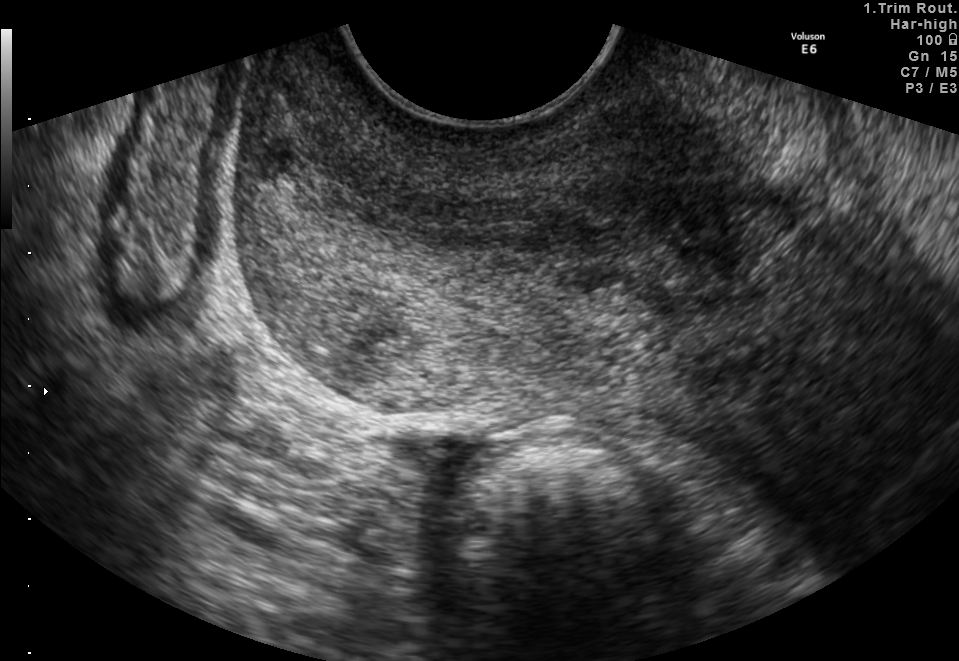
This is a 2D ultrasound frame. Does it show fetal abdomen, fetal brain, fetal femur, fetal thorax, maternal cervix, or other? If it's fetal brain and one of the three standard brain planes (trans-thalamic, trans-cerebellum, trans-ventricular), name which.

Maternal cervix